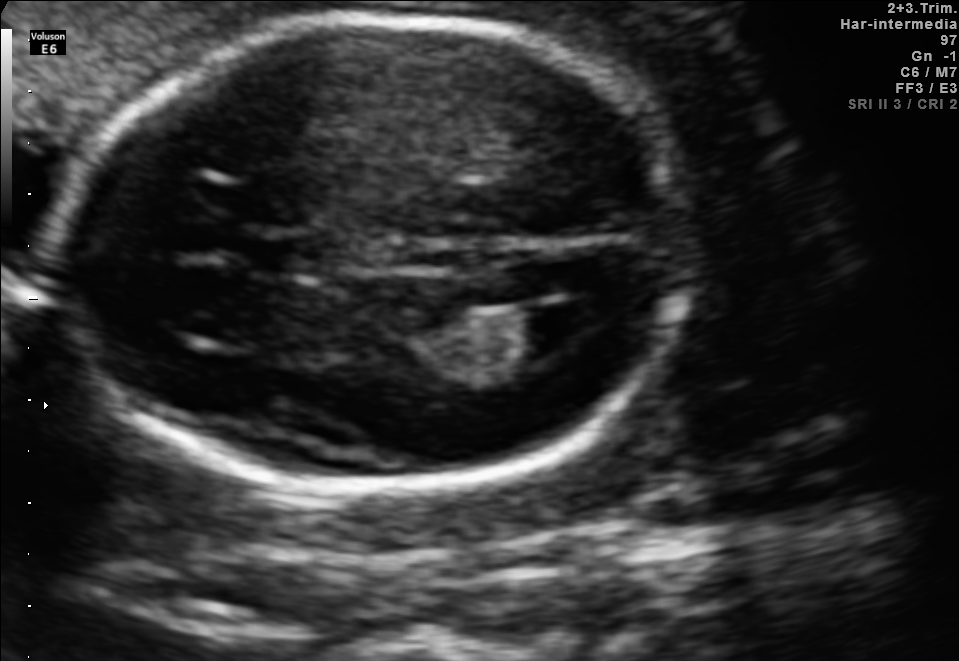
Fetal brain, trans-ventricular plane. Give [x1,y1,x2,y2] bounding boxes for each visible structure among: fetal head, CSP, LV.

Head: [54,9,703,502]
CSP: [248,239,323,272]
Lateral ventricle: [516,294,607,360]